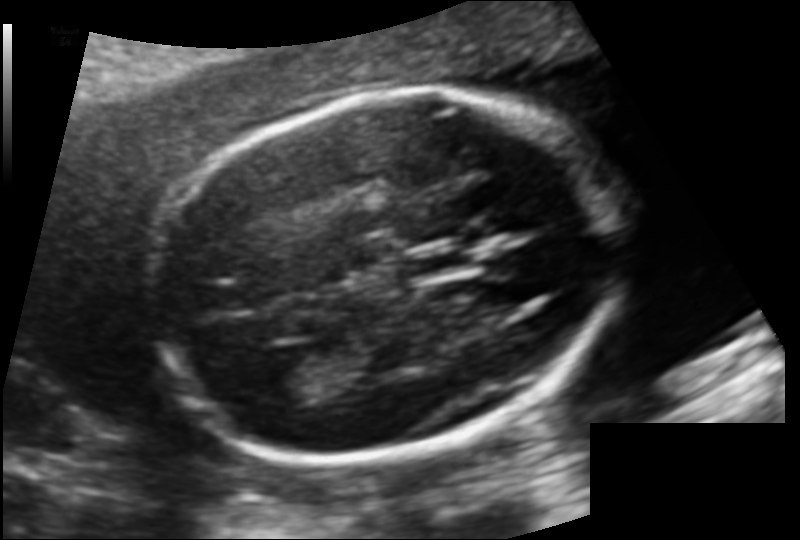
Fetal head ultrasound. Image width: 96.3 mm. Locate the cavum septum pellucidum.

CSP: [405,243,469,282]